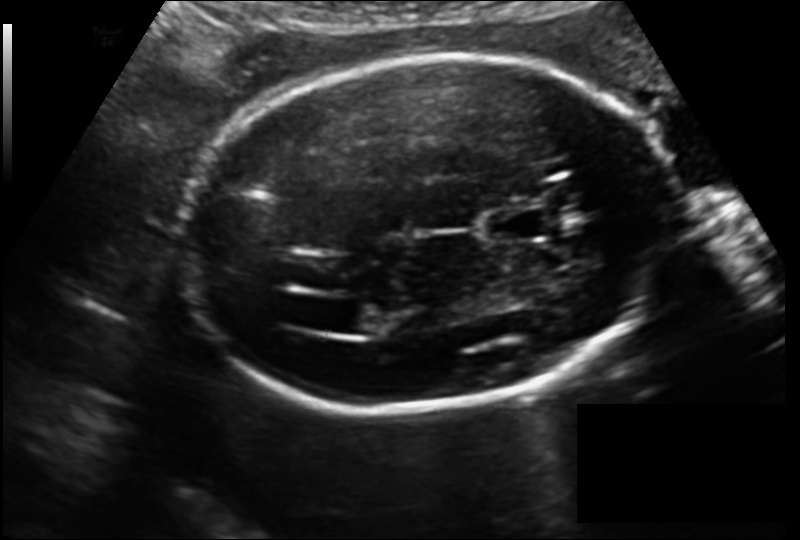
In this fetal head ultrasound, give bounding boxes for the head outline, cavum septum pellucidum (CSP), and lateral ventricle (LV), where visible. Image width: 120.3 mm.

Head: [177,53,675,410]
CSP: [484,206,547,243]
Lateral ventricle: [329,299,391,335]